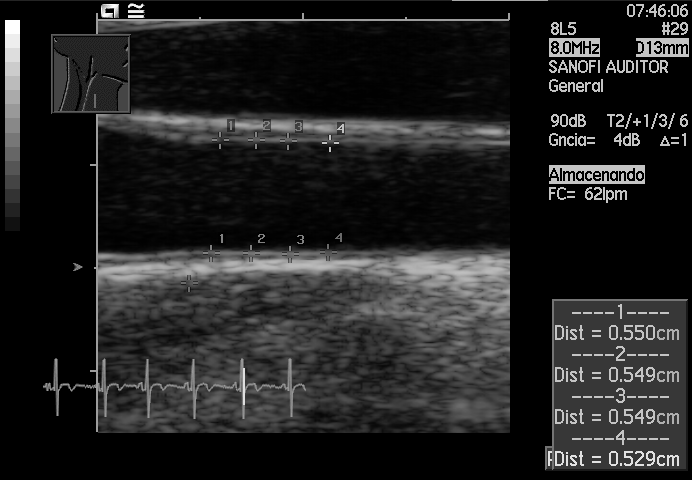
Which standard ultrasound plane is shown: fetal abdomen, fetal brain, fetal femur, fetal thorax, maternal cervix, or other? If it's fetal brain and one of the three standard brain planes (trans-thalamic, trans-cerebellum, trans-ventricular), name which.

Other